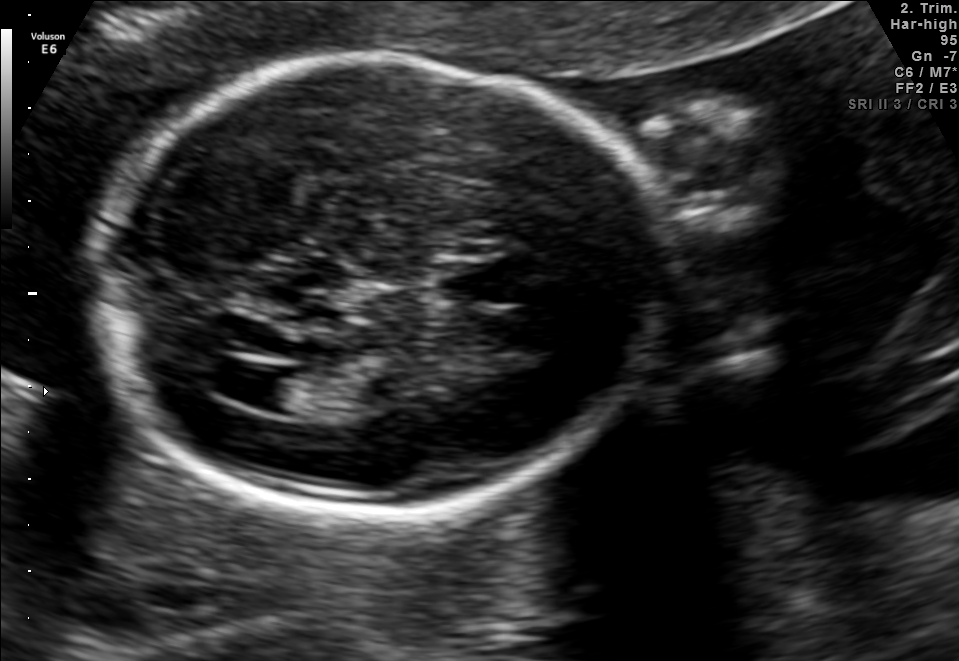
In this fetal brain, trans-ventricular plane, give the bounding box of the cavum septum pellucidum.

[426,261,527,303]